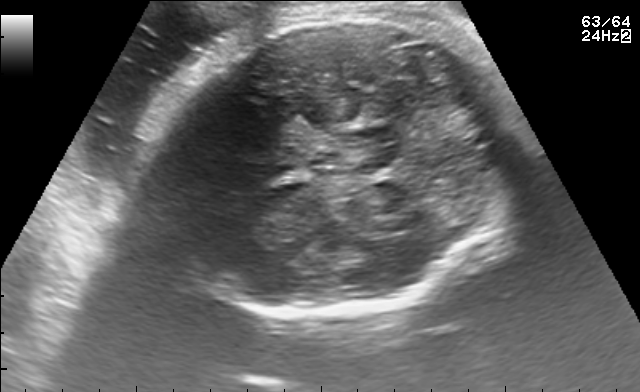
Which standard ultrasound plane is shown: fetal abdomen, fetal brain, fetal femur, fetal thorax, maternal cervix, or other? If it's fetal brain and one of the three standard brain planes (trans-thalamic, trans-cerebellum, trans-ventricular), name which.

Fetal brain (trans-cerebellum plane)